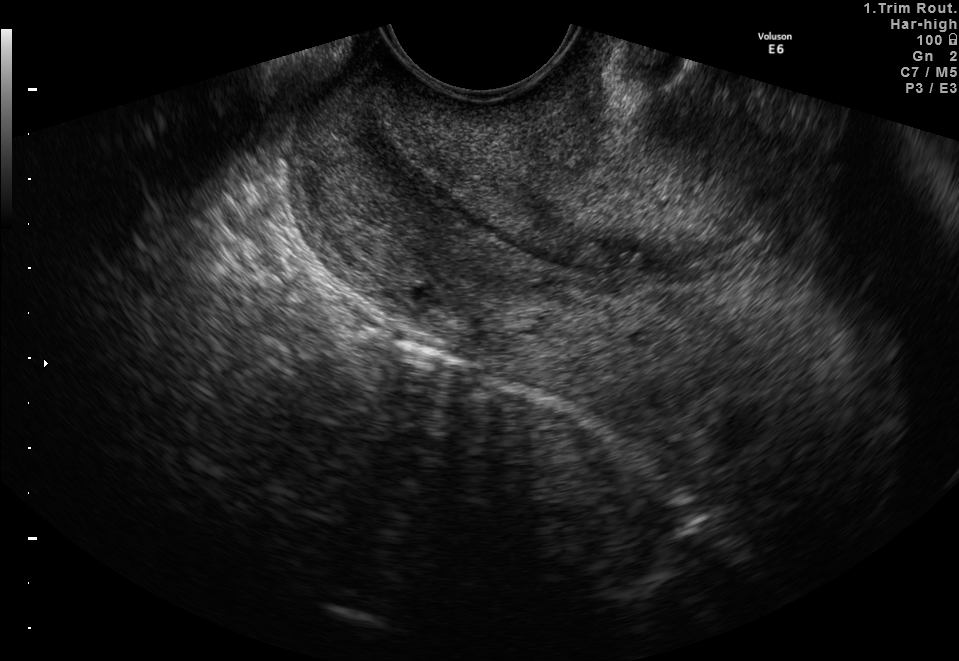
Classify this ultrasound image as one of these — fetal abdomen, fetal brain, fetal femur, fetal thorax, maternal cervix, or other. If it's fetal brain and one of the three standard brain planes (trans-thalamic, trans-cerebellum, trans-ventricular), name which.

Maternal cervix